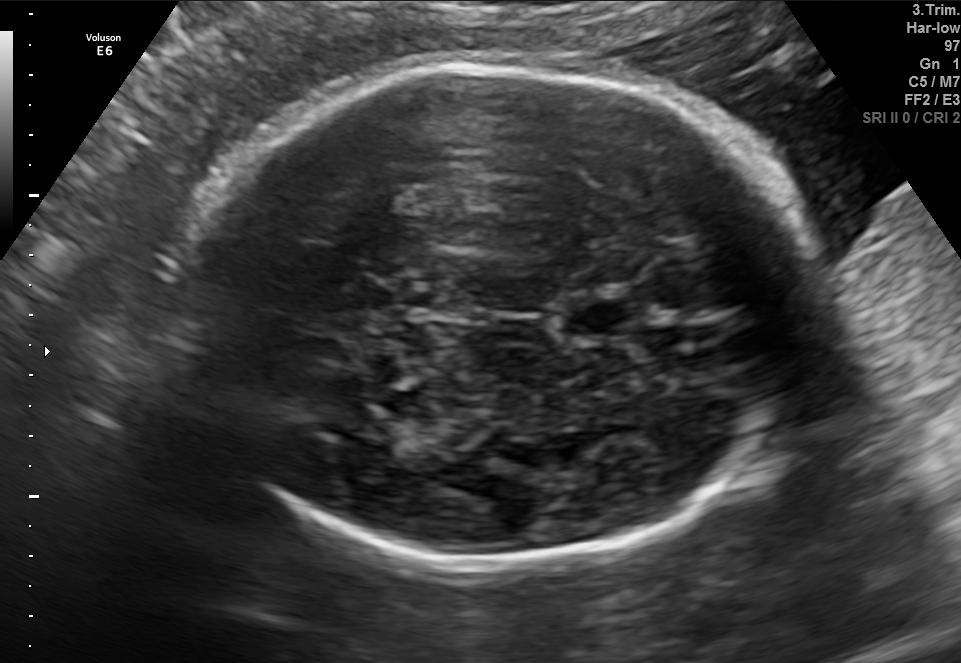
Fetal brain, trans-thalamic plane. Give [x1,y1,x2,y2] bounding boxes for each visible structure among: fetal head, CSP, LV.

Head: [181,64,814,569]
CSP: [562,298,634,337]